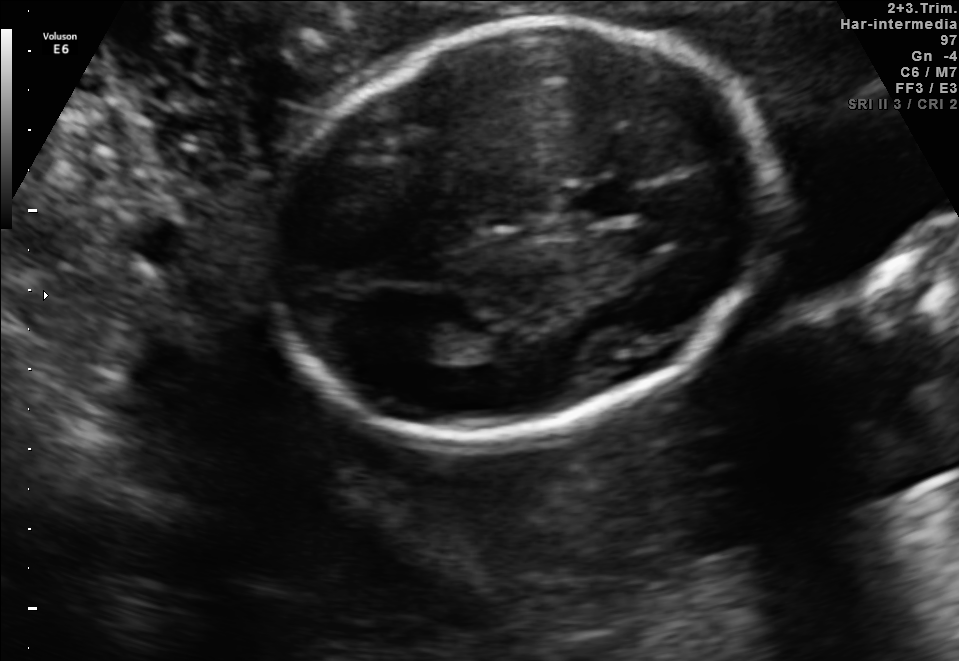
Fetal brain, trans-thalamic plane. Where is the lateral ventricle?

Lateral ventricle bounding box: [393,323,458,361]